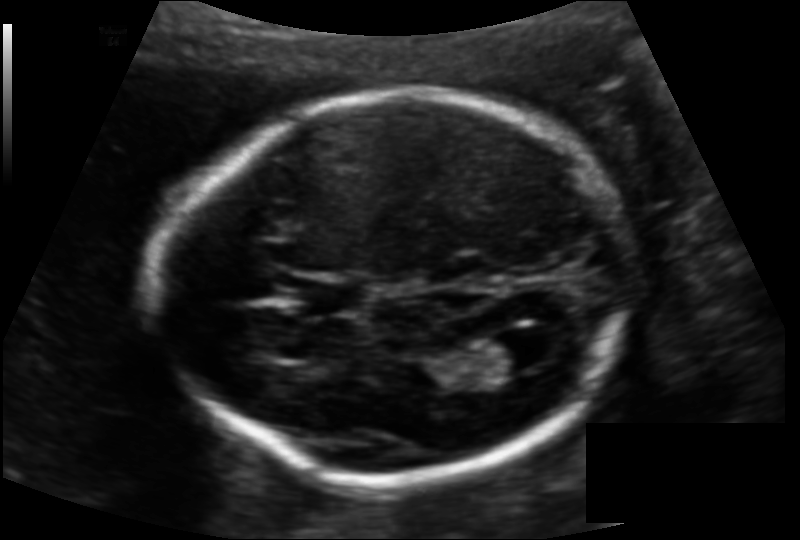
Fetal head ultrasound. Image width: 102.7 mm. Where is the lateral ventricle?

Lateral ventricle bounding box: [471,327,546,383]